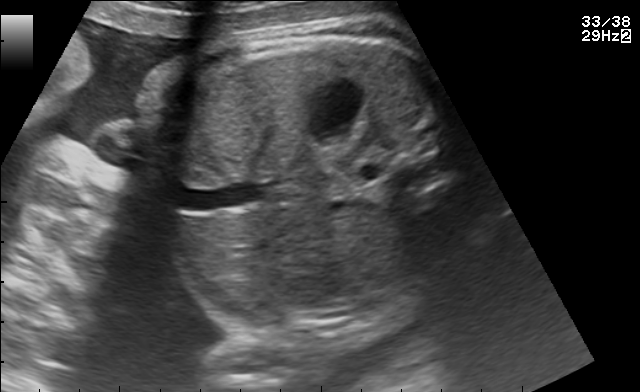
Classify this ultrasound image as one of these — fetal abdomen, fetal brain, fetal femur, fetal thorax, maternal cervix, or other. If it's fetal brain and one of the three standard brain planes (trans-thalamic, trans-cerebellum, trans-ventricular), name which.

Fetal abdomen